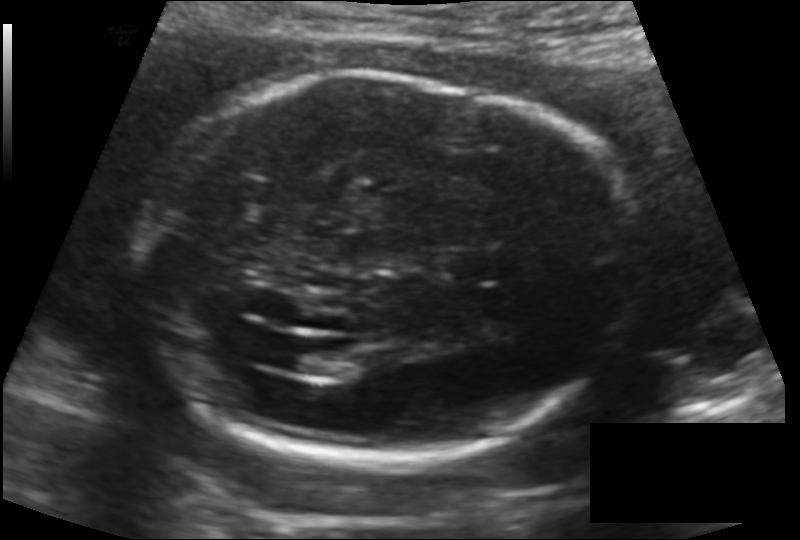
Fetal head ultrasound. Image width: 117.5 mm. Where is the fetal head?

Head bounding box: [143,76,627,462]